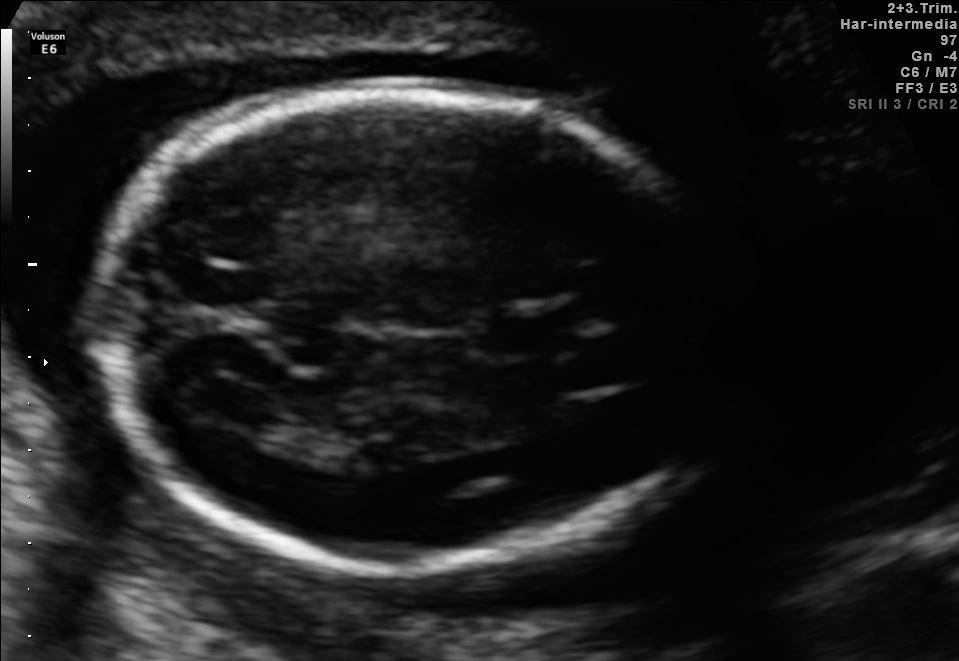
Fetal brain, trans-ventricular plane. Locate the fetal head and, if visible, the cavum septum pellucidum (CSP) and lateral ventricle (LV). Give bounding boxes as [x1,y1,x2,y2].

Head: [82,78,753,589]
CSP: [487,317,565,351]
Lateral ventricle: [193,372,274,436]